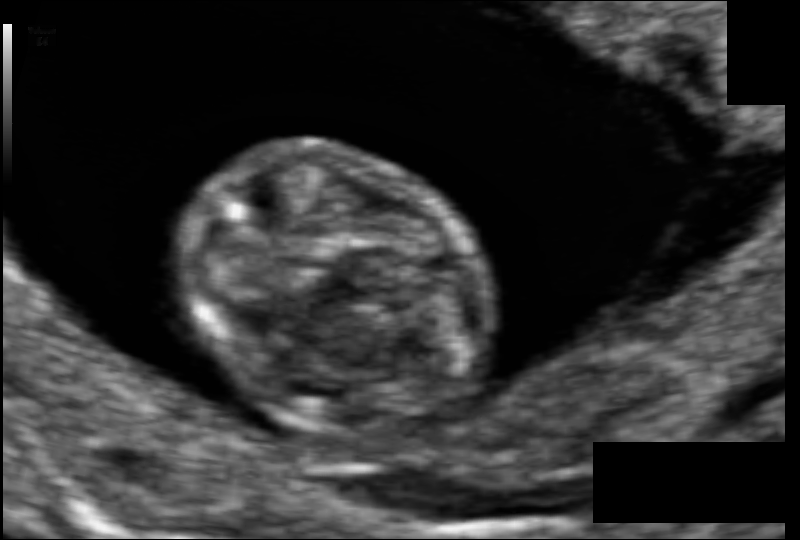
In this fetal head ultrasound, give the bounding box of the fetal head. Image width: 49.0 mm.

[180,139,490,439]